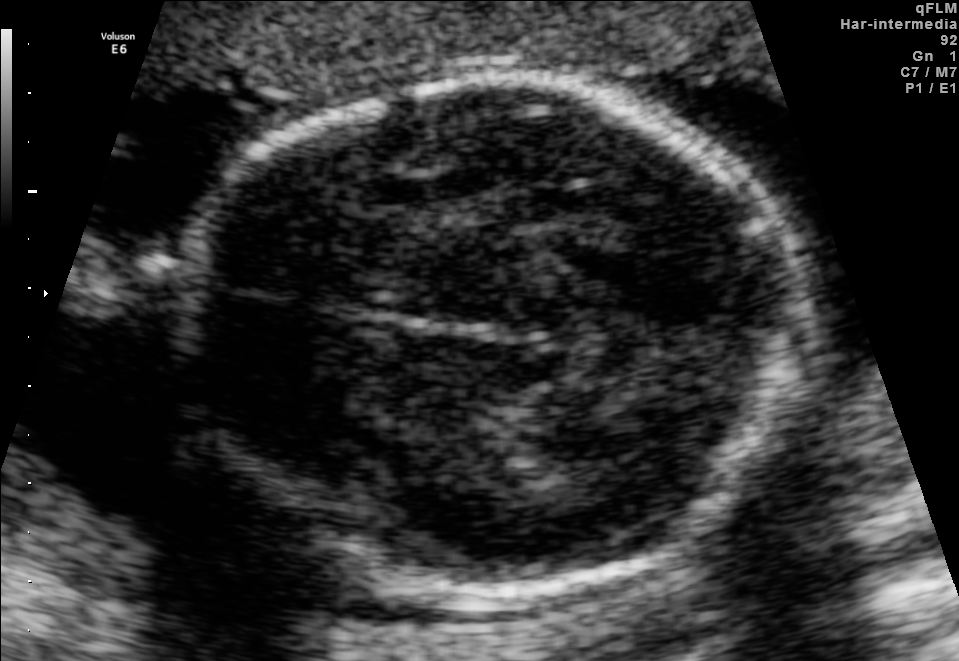
Fetal brain, trans-thalamic plane. Where is the fetal head?

Head bounding box: [175,80,804,595]